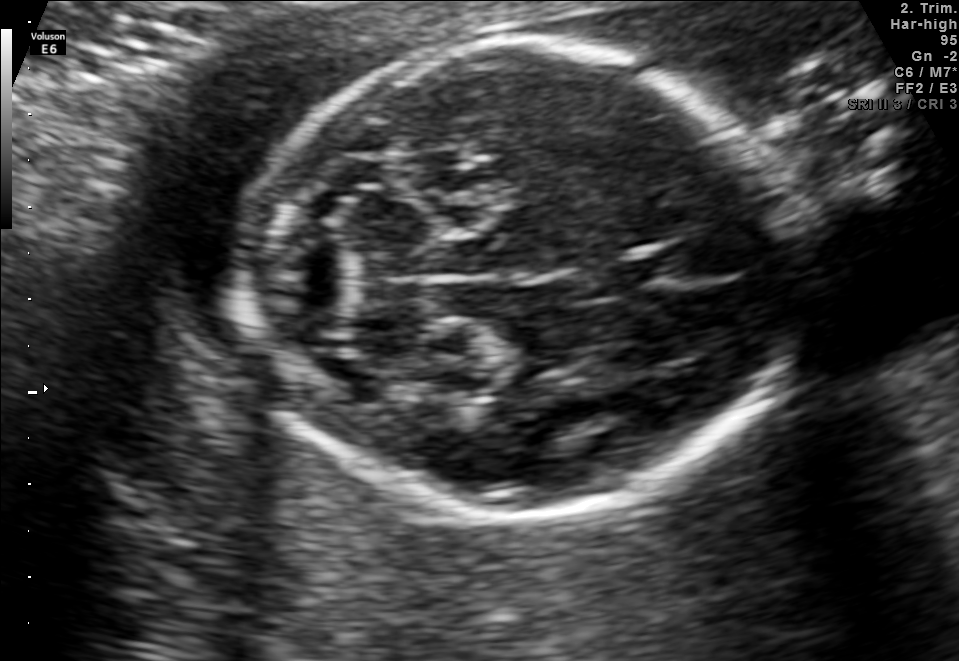
In this fetal brain, trans-cerebellum plane, give bounding boxes for the head outline, cavum septum pellucidum (CSP), and lateral ventricle (LV), where visible.

Head: [244,40,793,517]
CSP: [582,250,660,302]